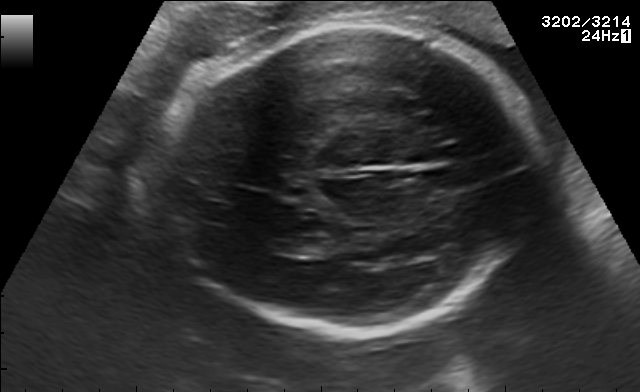
Which standard ultrasound plane is shown: fetal abdomen, fetal brain, fetal femur, fetal thorax, maternal cervix, or other? If it's fetal brain and one of the three standard brain planes (trans-thalamic, trans-cerebellum, trans-ventricular), name which.

Fetal brain (trans-thalamic plane)